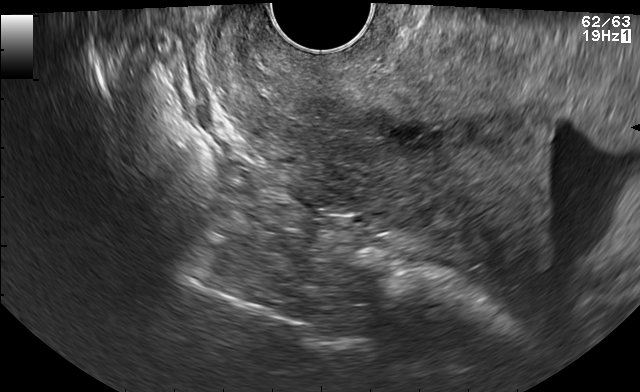
Which standard ultrasound plane is shown: fetal abdomen, fetal brain, fetal femur, fetal thorax, maternal cervix, or other? If it's fetal brain and one of the three standard brain planes (trans-thalamic, trans-cerebellum, trans-ventricular), name which.

Maternal cervix